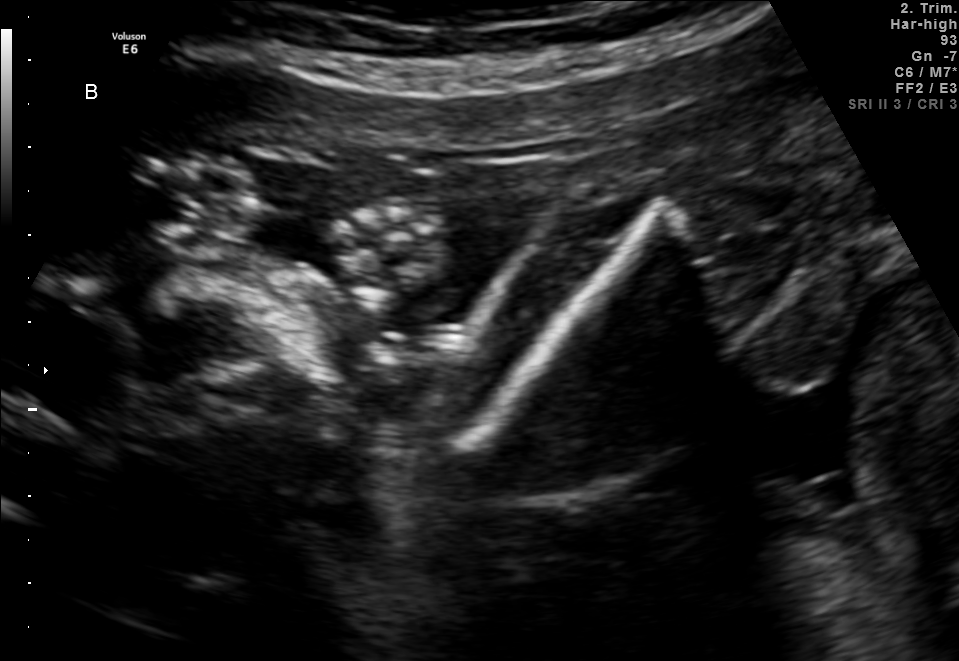
Identify the standard plane in this ultrasound image: fetal abdomen, fetal brain, fetal femur, fetal thorax, maternal cervix, or other. If it's fetal brain and one of the three standard brain planes (trans-thalamic, trans-cerebellum, trans-ventricular), name which.

Fetal femur